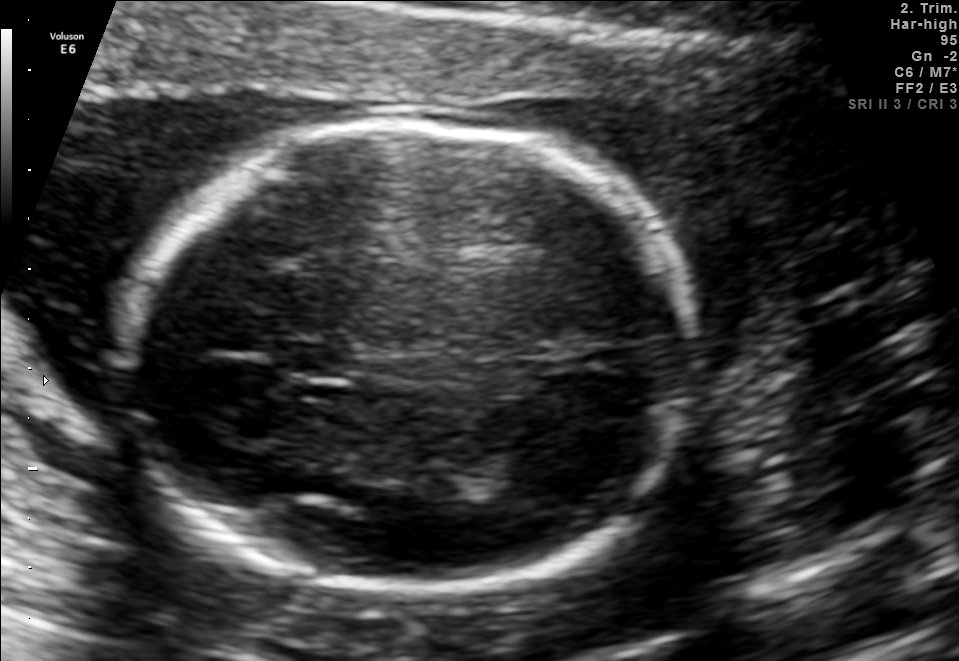
In this fetal brain, trans-thalamic plane, give the bounding box of the fetal head.

[110,121,697,586]